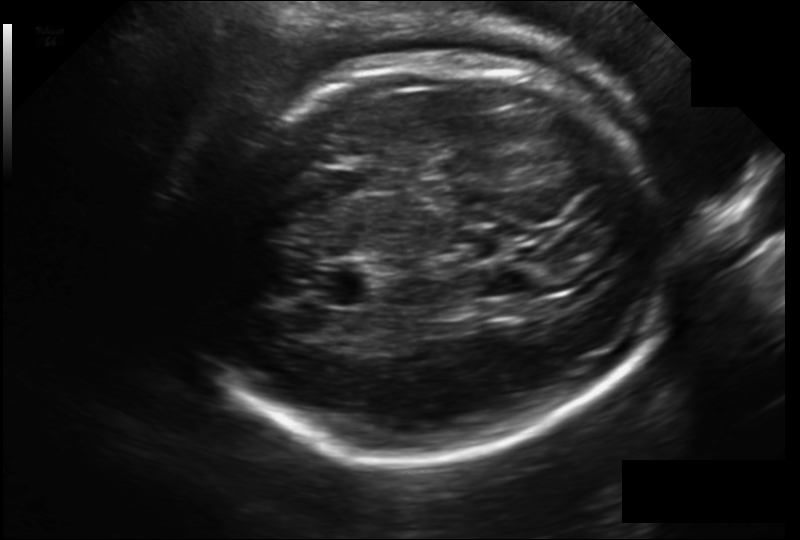
In this fetal head ultrasound, give bounding boxes for the head outline, cavum septum pellucidum (CSP), and lateral ventricle (LV), where visible. Image width: 162.0 mm.

Head: [183,54,664,462]